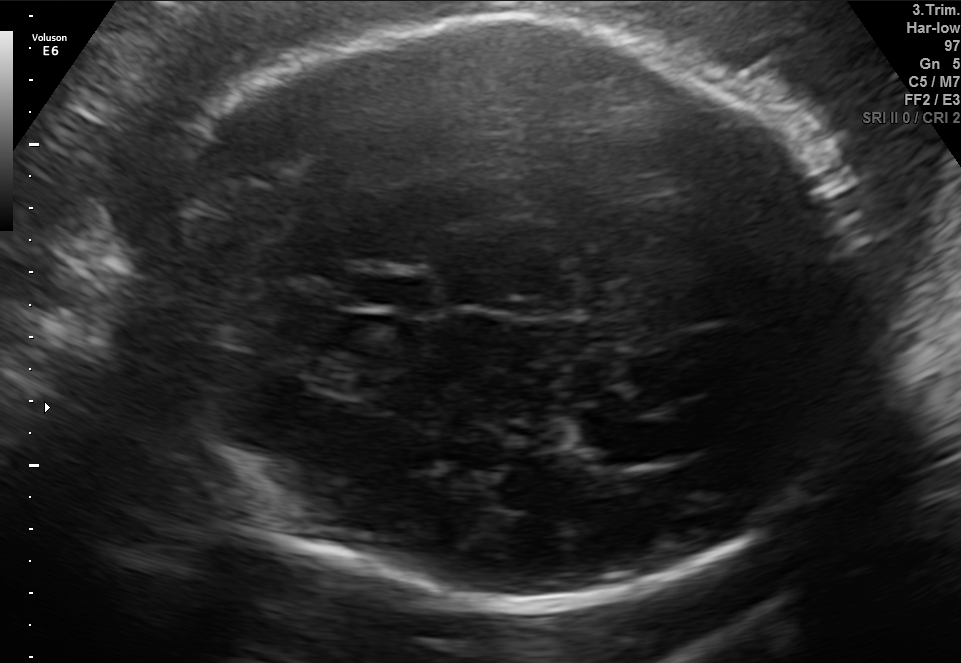
In this fetal brain, trans-thalamic plane, give the bounding box of the lateral ventricle.

[580,414,692,469]